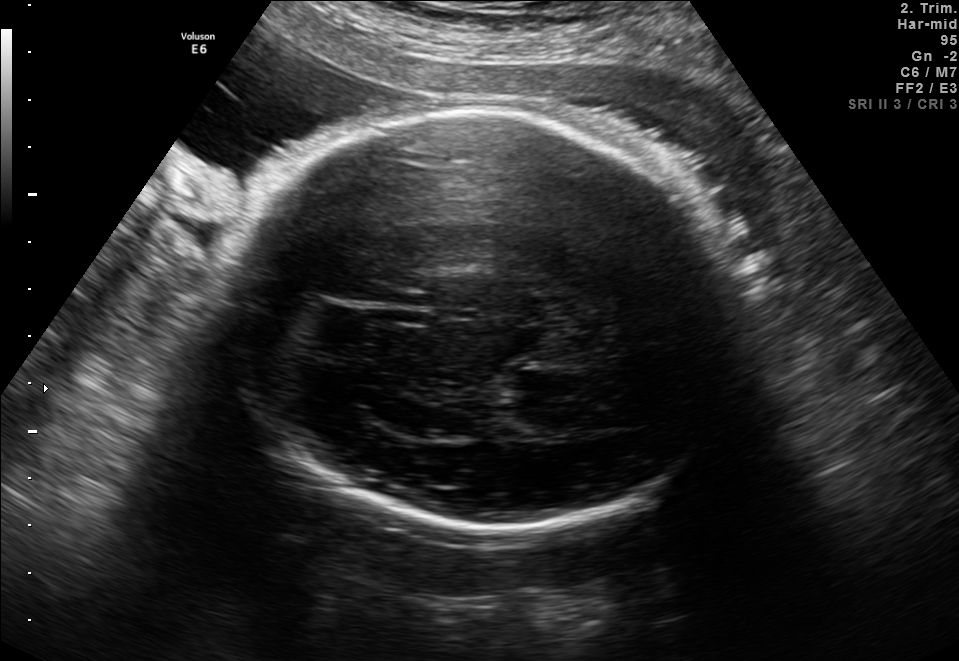
Fetal brain, trans-thalamic plane. Where is the fetal head?

Head bounding box: [233,112,738,535]